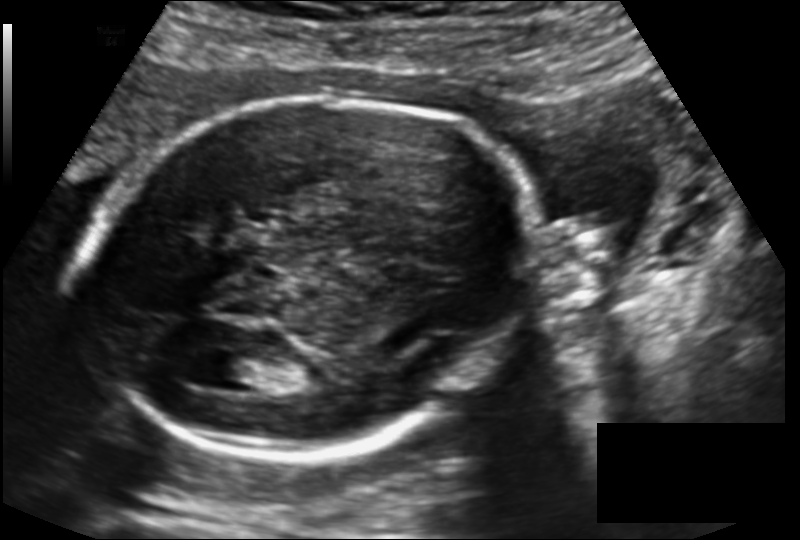
From this fetal ultrasound, estimate the head circumference (image width 114.3 mm).

Head circumference: 192.6 mm.